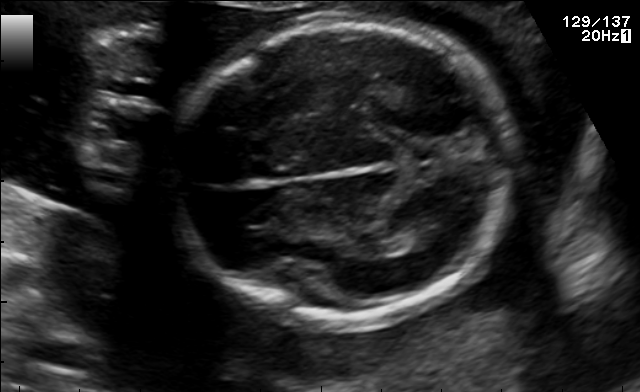
Fetal brain, trans-thalamic plane. Locate the fetal head and, if visible, the cavum septum pellucidum (CSP) and lateral ventricle (LV). Give bounding boxes as [x1,y1,x2,y2].

Head: [171,25,515,323]
Lateral ventricle: [395,218,449,254]